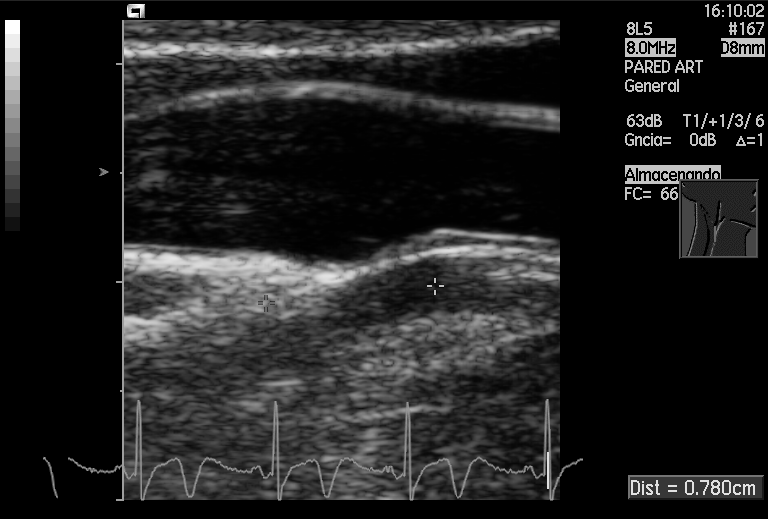
Identify the standard plane in this ultrasound image: fetal abdomen, fetal brain, fetal femur, fetal thorax, maternal cervix, or other. If it's fetal brain and one of the three standard brain planes (trans-thalamic, trans-cerebellum, trans-ventricular), name which.

Other